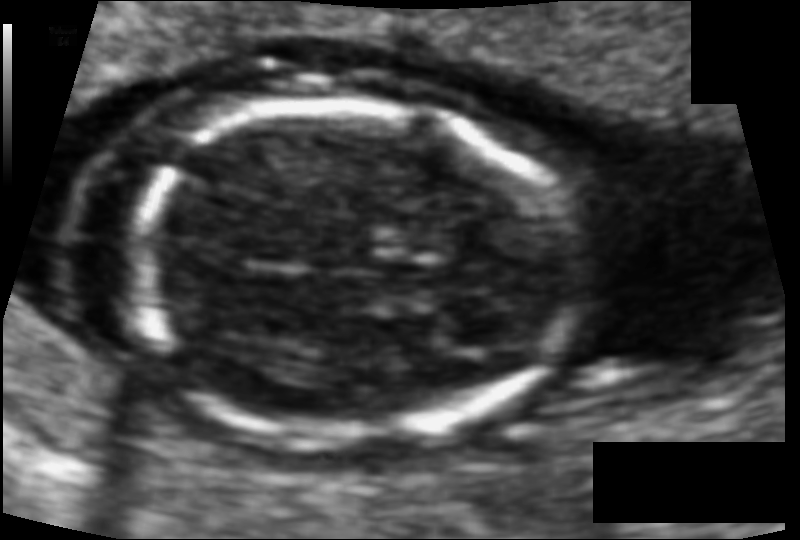
From this fetal ultrasound, estimate the head circumference (image width 65.1 mm).

Head circumference: 105.0 mm.